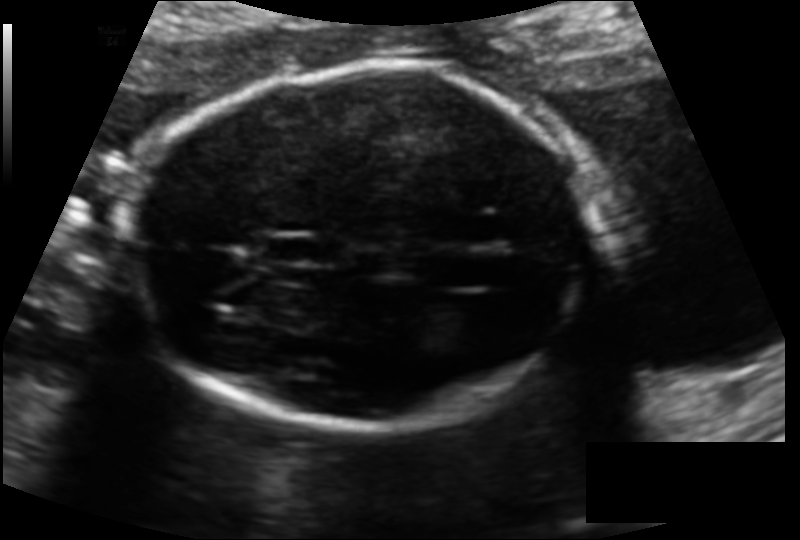
Fetal head ultrasound. Image width: 101.0 mm. Locate the fetal head.

Head: [127,65,591,429]